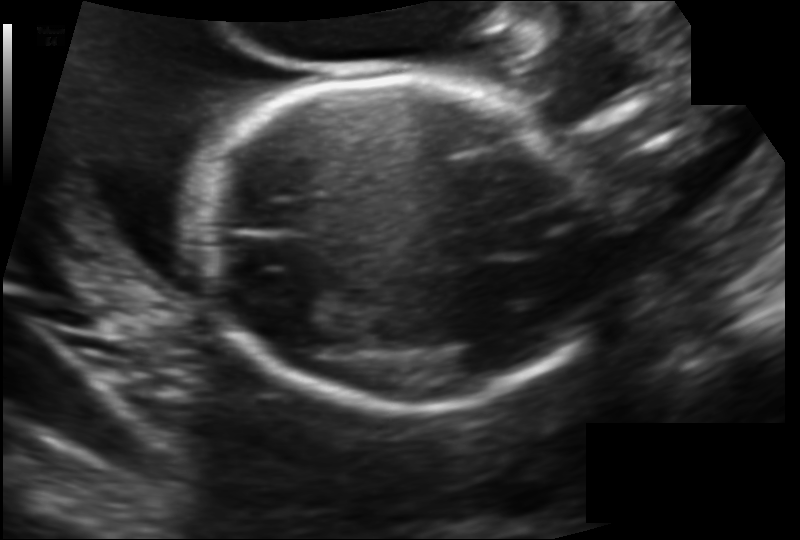
Estimate the fetal head circumference from this 2D ultrasound.

Head circumference: 165.2 mm (image width 110.4 mm).